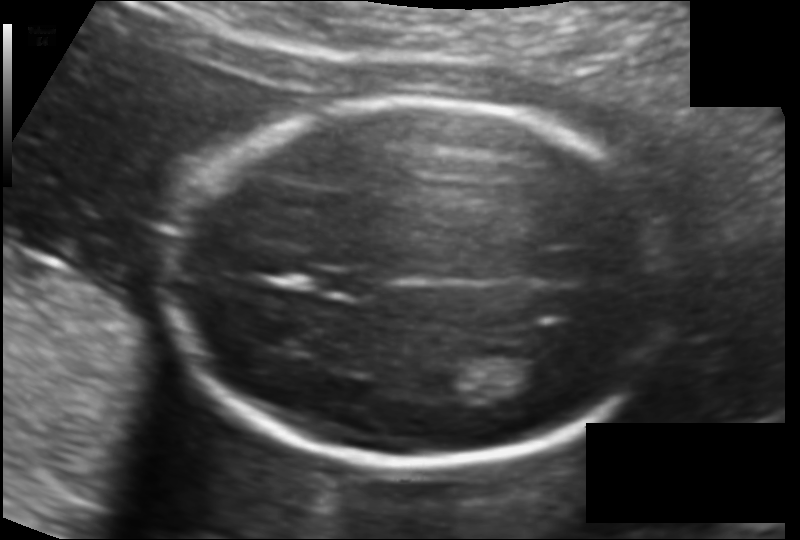
Estimate the fetal head circumference from this 2D ultrasound.

Head circumference: 169.7 mm (image width 97.1 mm).